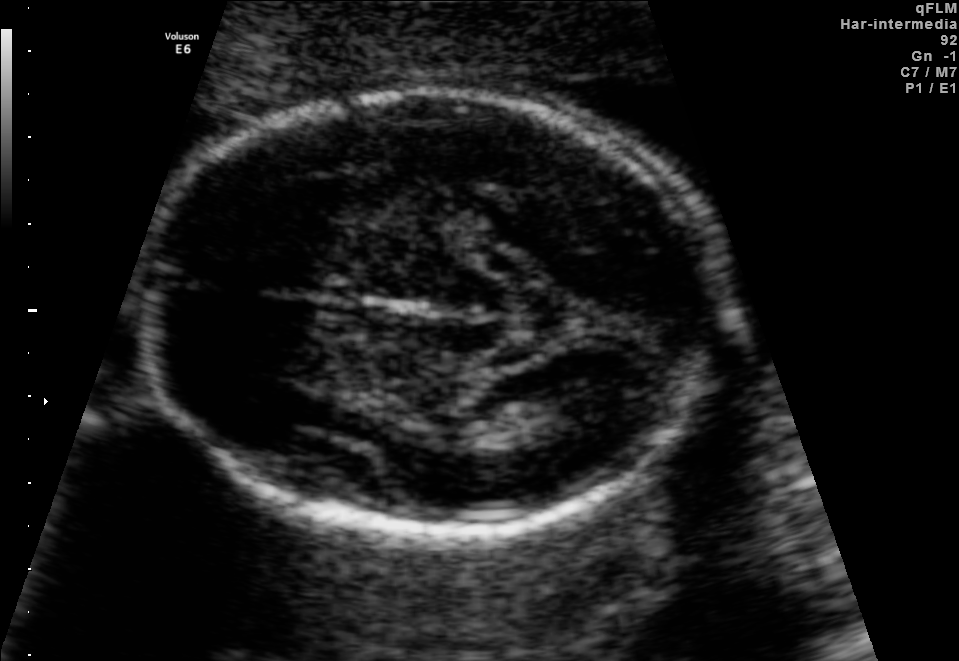
Fetal brain, trans-thalamic plane. Where is the fetal head?

Head bounding box: [144,91,715,528]